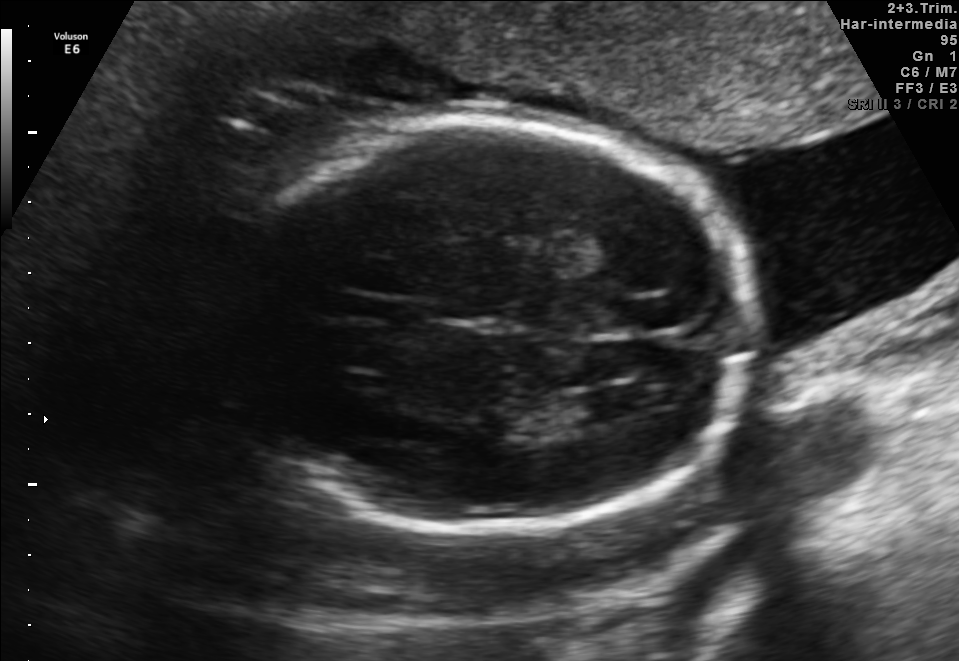
This is a 2D ultrasound frame. Does it show fetal abdomen, fetal brain, fetal femur, fetal thorax, maternal cervix, or other? If it's fetal brain and one of the three standard brain planes (trans-thalamic, trans-cerebellum, trans-ventricular), name which.

Fetal brain (trans-ventricular plane)